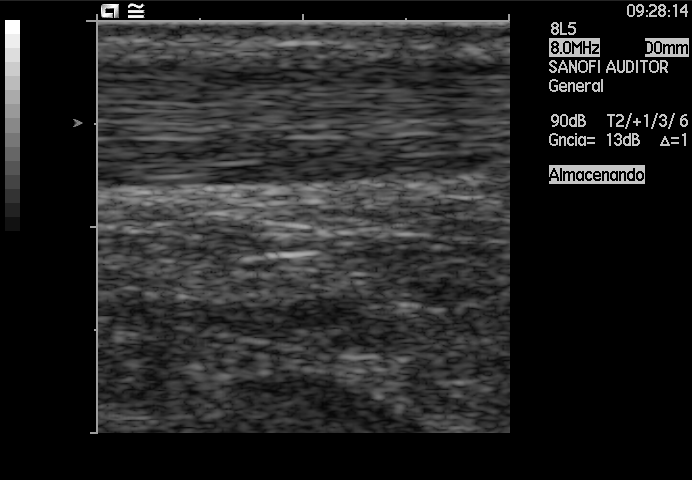
This is a 2D ultrasound frame. Does it show fetal abdomen, fetal brain, fetal femur, fetal thorax, maternal cervix, or other? If it's fetal brain and one of the three standard brain planes (trans-thalamic, trans-cerebellum, trans-ventricular), name which.

Other